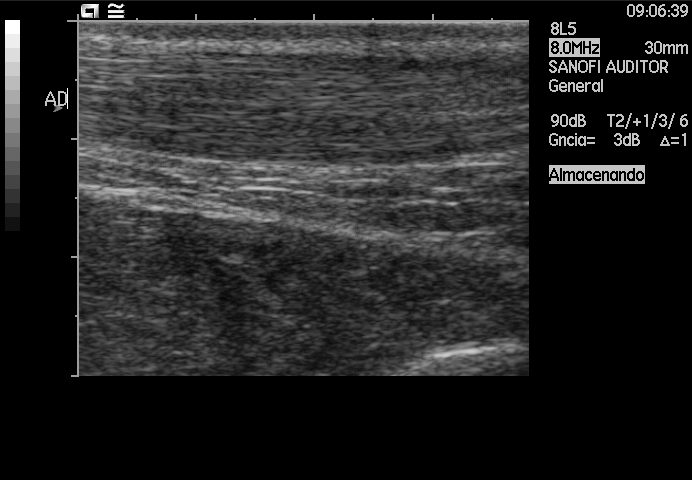
This is a 2D ultrasound frame. Does it show fetal abdomen, fetal brain, fetal femur, fetal thorax, maternal cervix, or other? If it's fetal brain and one of the three standard brain planes (trans-thalamic, trans-cerebellum, trans-ventricular), name which.

Other